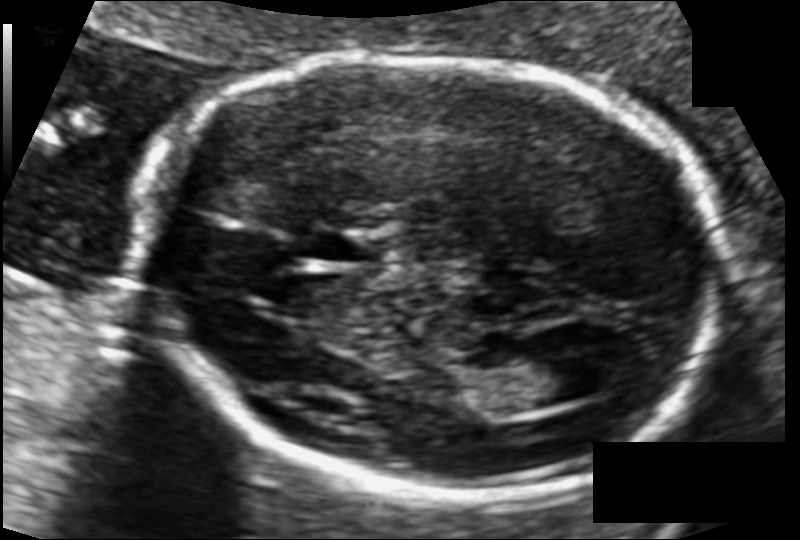
Fetal head ultrasound. Image width: 81.0 mm. Where is the fetal head?

Head bounding box: [140,54,723,496]